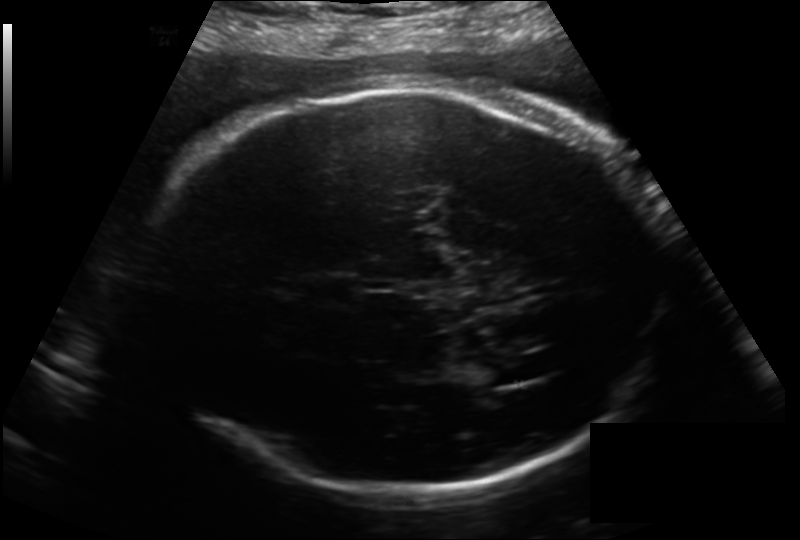
What is the fetal head circumference? Image width is 171.3 mm.

324.6 mm